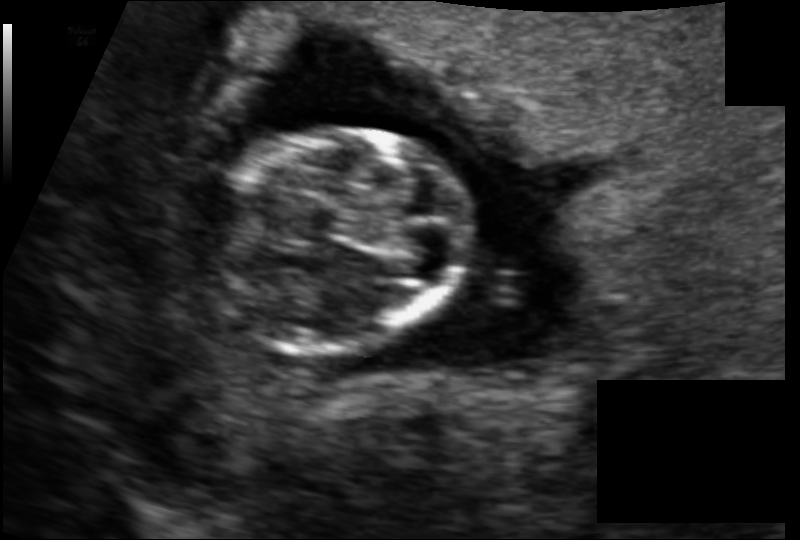
Measure the fetal head circumference shown in this ultrasound image. Image width: 77.7 mm.

Head circumference: 75.9 mm.